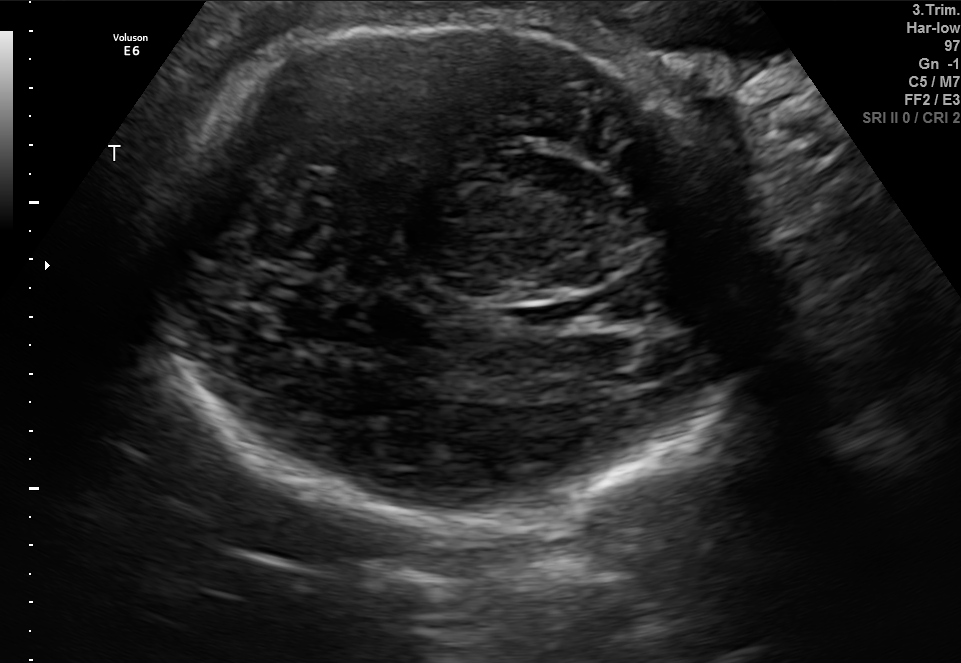
Fetal brain, trans-thalamic plane. Where is the fetal head?

Head bounding box: [160,16,751,531]